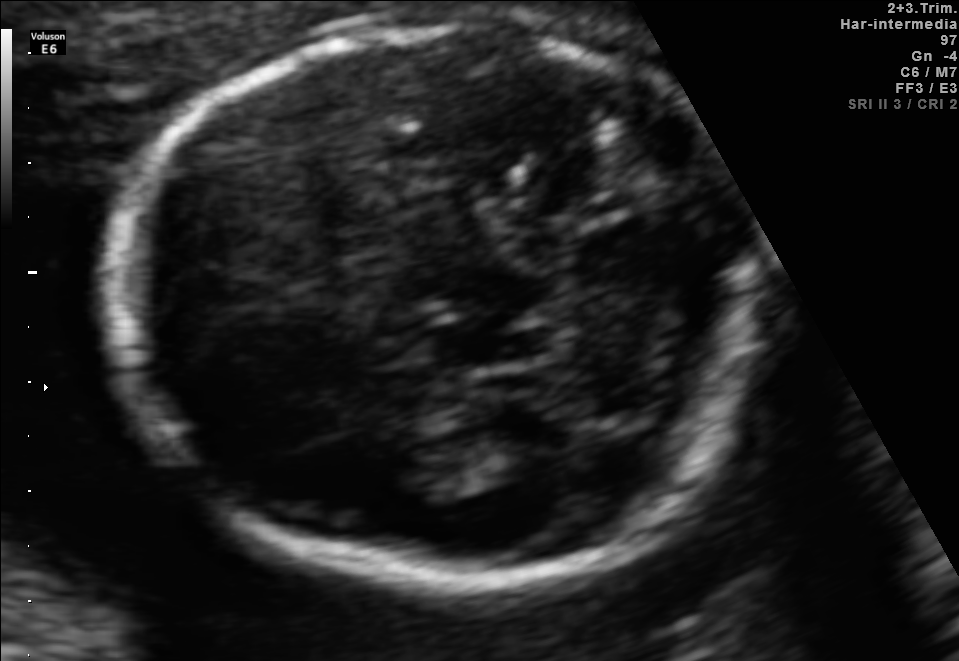
Fetal brain, trans-thalamic plane. Where is the fetal head?

Head bounding box: [110,18,763,583]